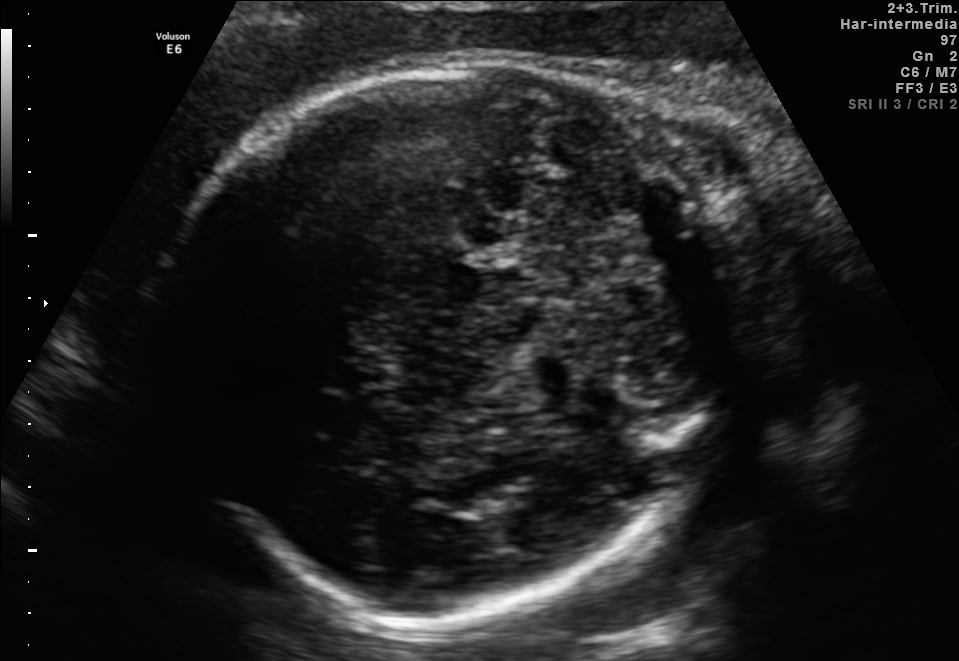
Identify the standard plane in this ultrasound image: fetal abdomen, fetal brain, fetal femur, fetal thorax, maternal cervix, or other. If it's fetal brain and one of the three standard brain planes (trans-thalamic, trans-cerebellum, trans-ventricular), name which.

Fetal brain (trans-thalamic plane)